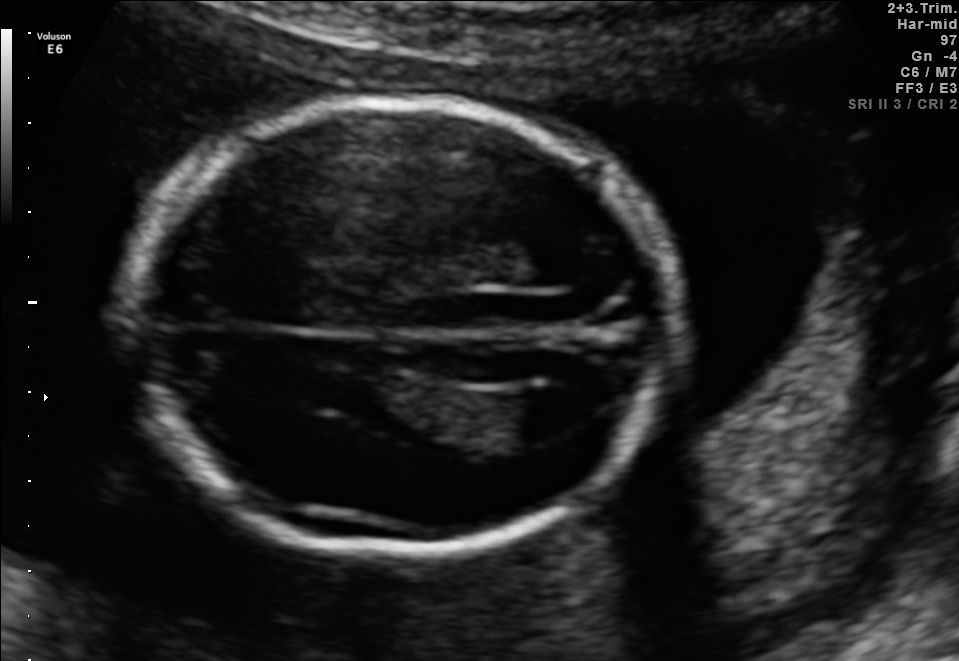
In this fetal brain, trans-ventricular plane, give bounding boxes for the head outline, cavum septum pellucidum (CSP), and lateral ventricle (LV), where visible.

Head: [106,90,699,569]
Lateral ventricle: [502,374,598,448]